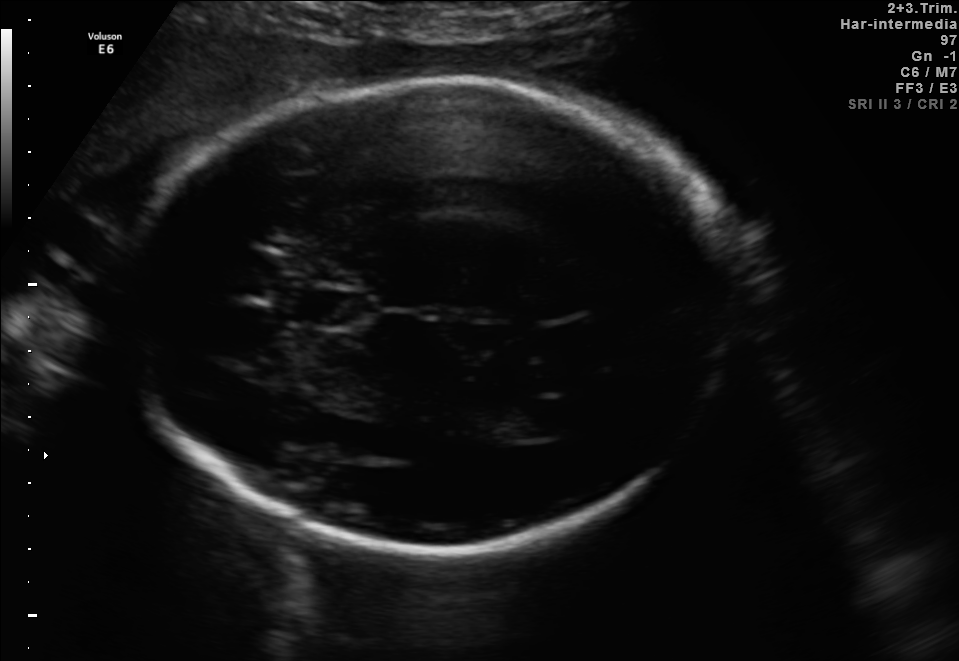
Fetal brain, trans-thalamic plane. Where is the fetal head?

Head bounding box: [123,78,734,551]